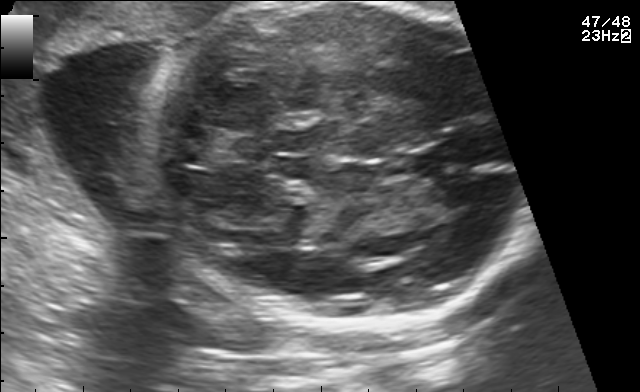
Fetal brain, trans-thalamic plane. Locate the cavum septum pellucidum (CSP) and lateral ventricle (LV), if visible. Give bounding boxes as [x1,y1,x2,y2].

CSP: [408,140,456,173]